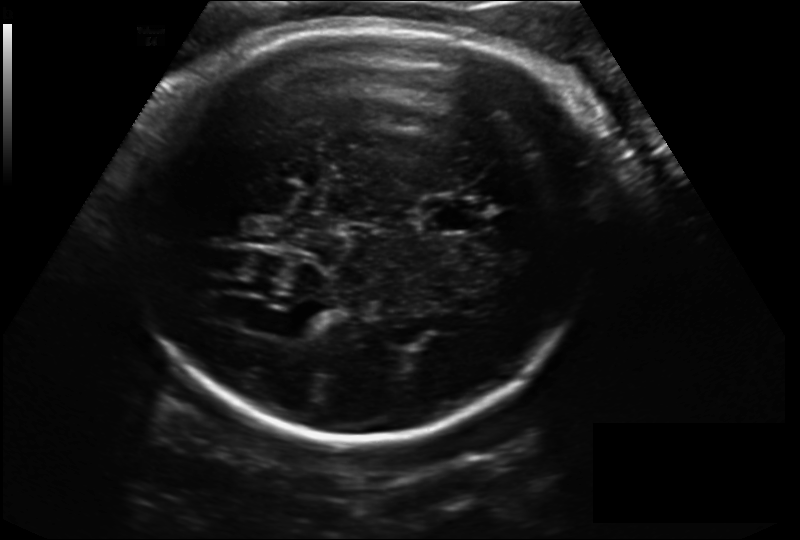
Fetal head ultrasound. Image width: 158.7 mm. Where is the cavum septum pellucidum?

CSP bounding box: [423,199,485,232]